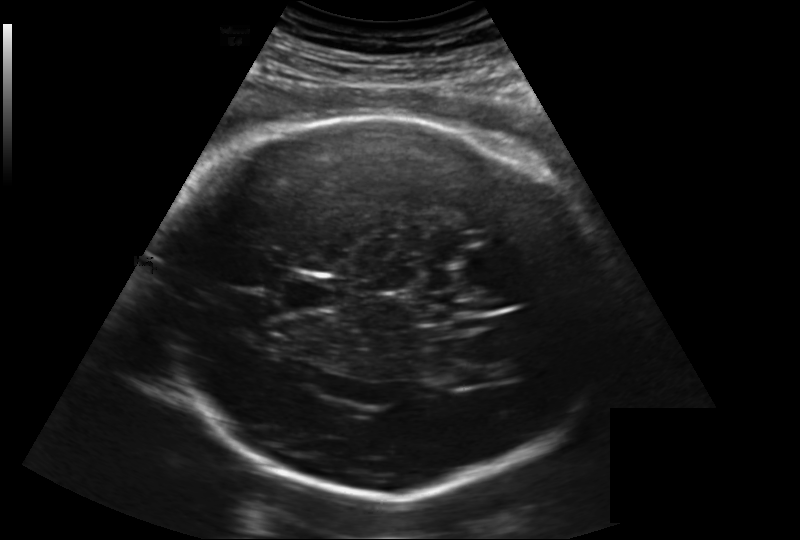
In this fetal head ultrasound, give the bounding box of the fetal head. Image width: 175.3 mm.

[158,116,611,499]